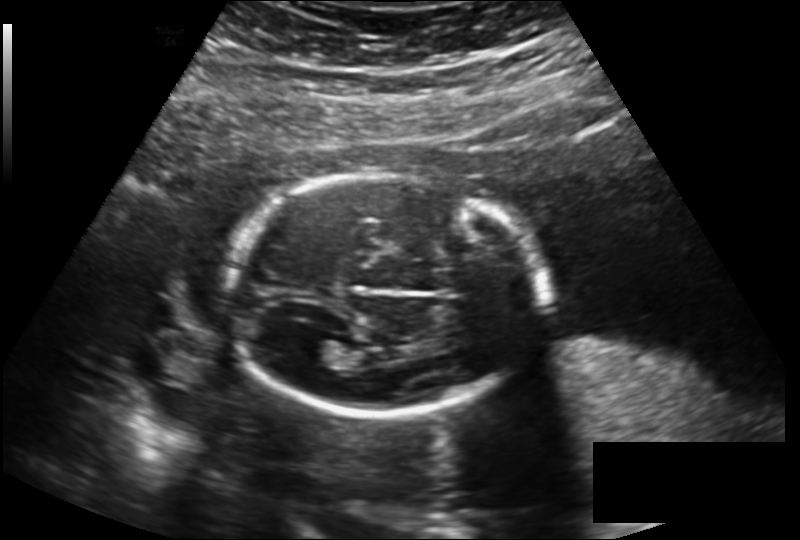
In this fetal head ultrasound, give the bounding box of the lateral ventricle. Image width: 150.8 mm.

[295,335,340,367]